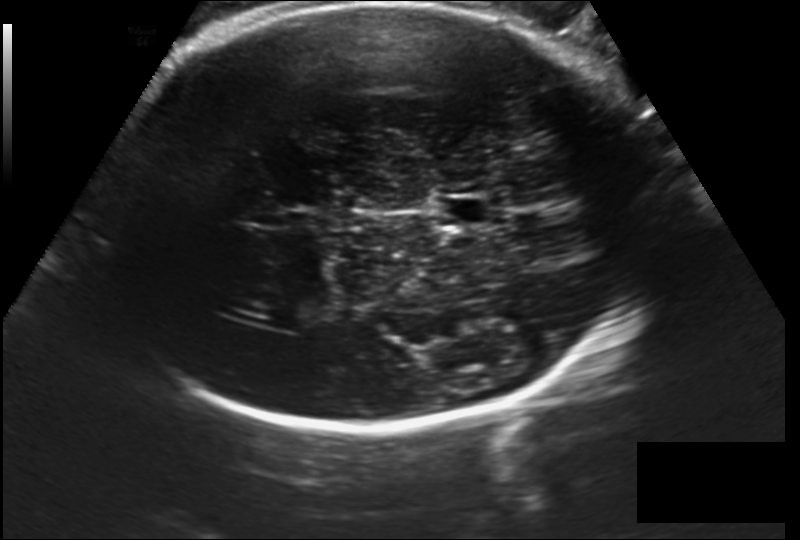
What is the fetal head circumference? Image width is 162.0 mm.

324.6 mm